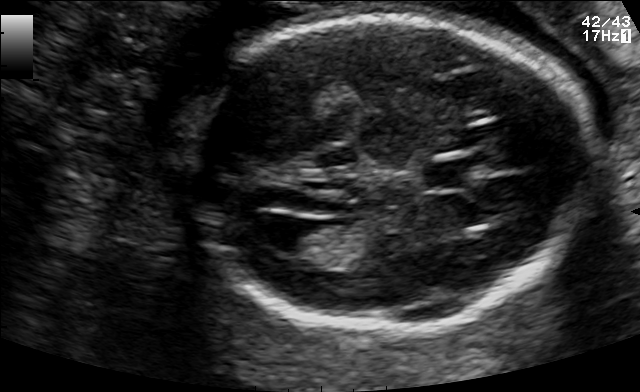
Fetal brain, trans-ventricular plane. Locate the cavum septum pellucidum.

CSP: [423,151,504,192]